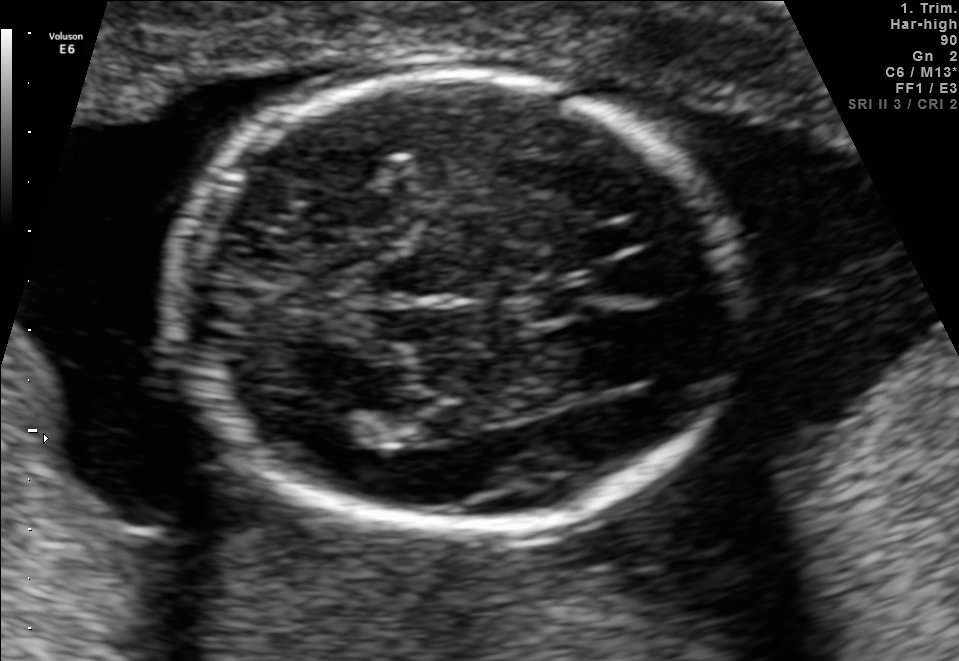
Fetal brain, trans-thalamic plane. Locate the fetal head.

Head: [168,75,739,526]